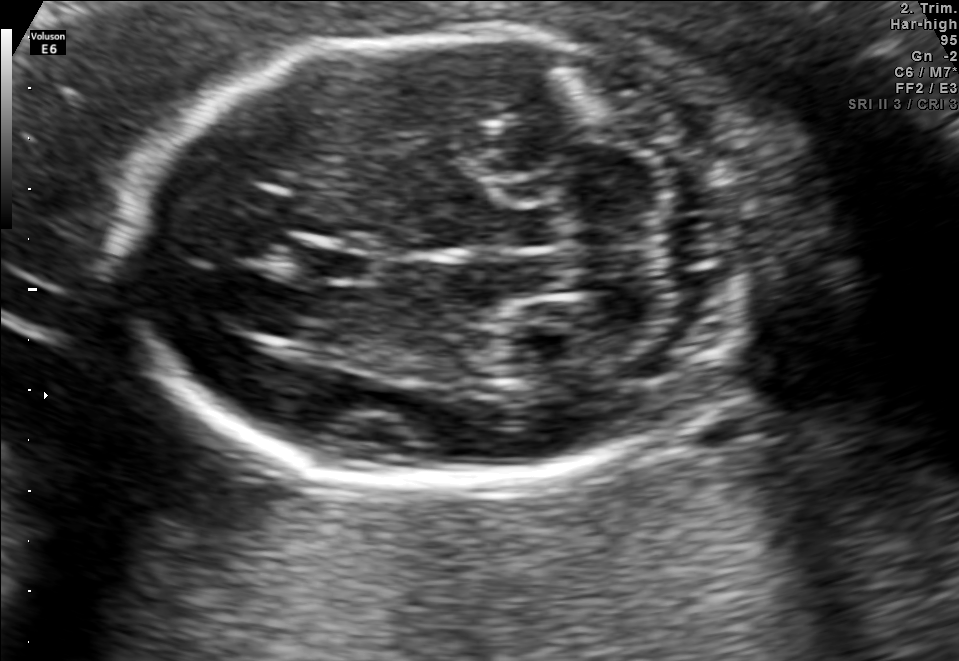
Fetal brain, trans-cerebellum plane. Locate the cavum septum pellucidum.

CSP: [297,240,376,285]